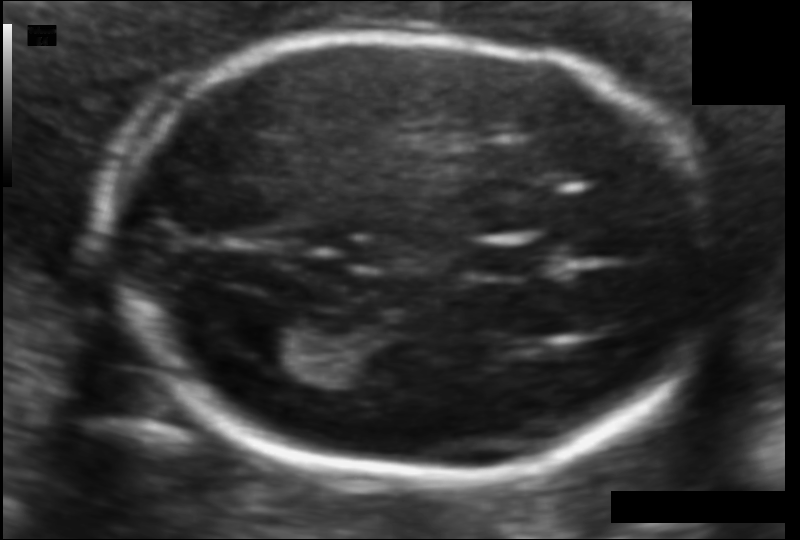
Fetal head ultrasound. Image width: 75.5 mm. Locate the fetal head and, if visible, the cavum septum pellucidum (CSP) and lateral ventricle (LV). Give bounding boxes as [x1,y1,x2,y2].

Head: [107,35,720,477]
CSP: [471,240,539,279]
Lateral ventricle: [235,304,334,382]